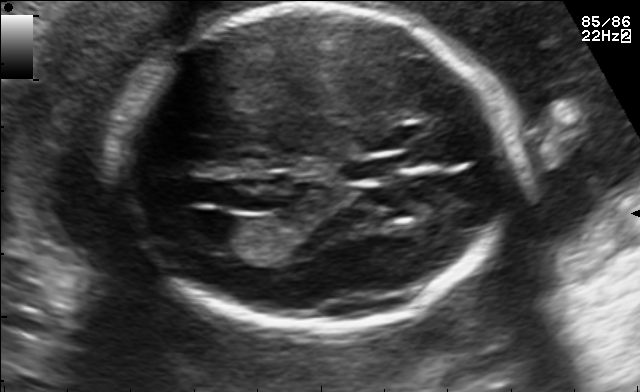
In this fetal brain, trans-ventricular plane, give bounding boxes for the head outline, cavum septum pellucidum (CSP), and lateral ventricle (LV), where visible.

Head: [118,2,518,337]
CSP: [338,149,420,186]
Lateral ventricle: [169,206,251,256]